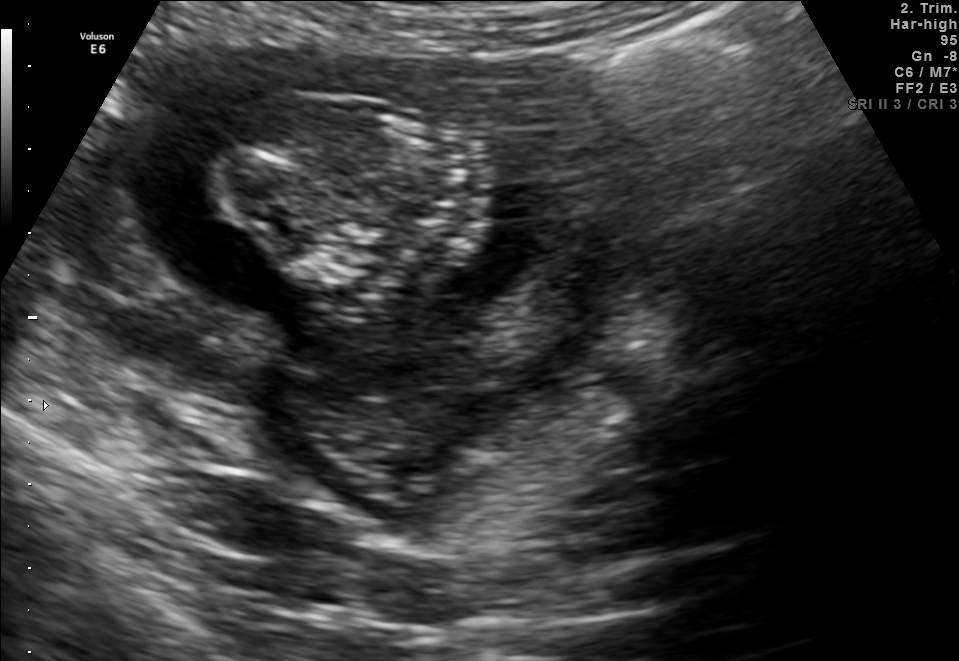
Identify the standard plane in this ultrasound image: fetal abdomen, fetal brain, fetal femur, fetal thorax, maternal cervix, or other. If it's fetal brain and one of the three standard brain planes (trans-thalamic, trans-cerebellum, trans-ventricular), name which.

Other